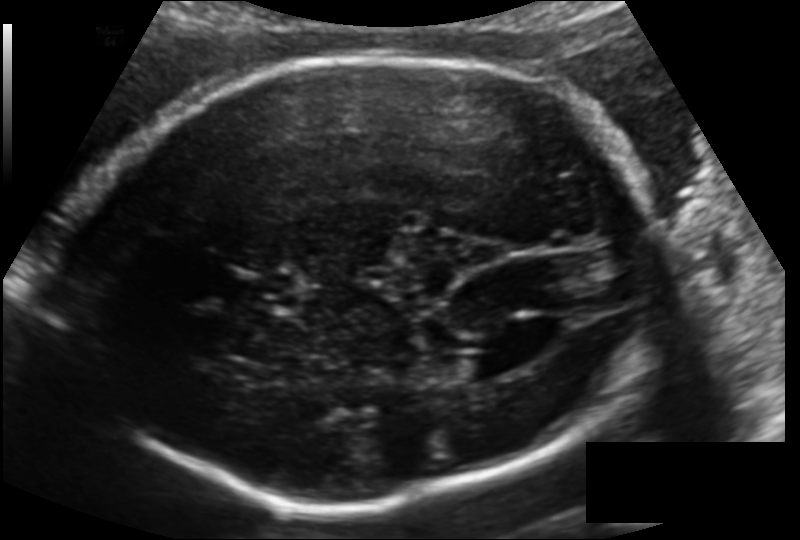
Fetal head ultrasound. Image width: 118.6 mm. Locate the cavum septum pellucidum.

CSP: [229,267,303,314]